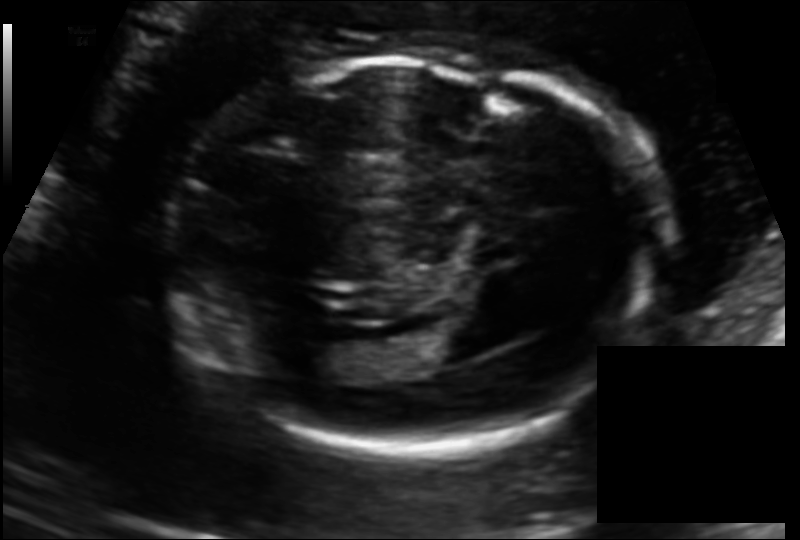
Measure the fetal head circumference shown in this ultrasound image. Image width: 100.0 mm.

Head circumference: 176.8 mm.